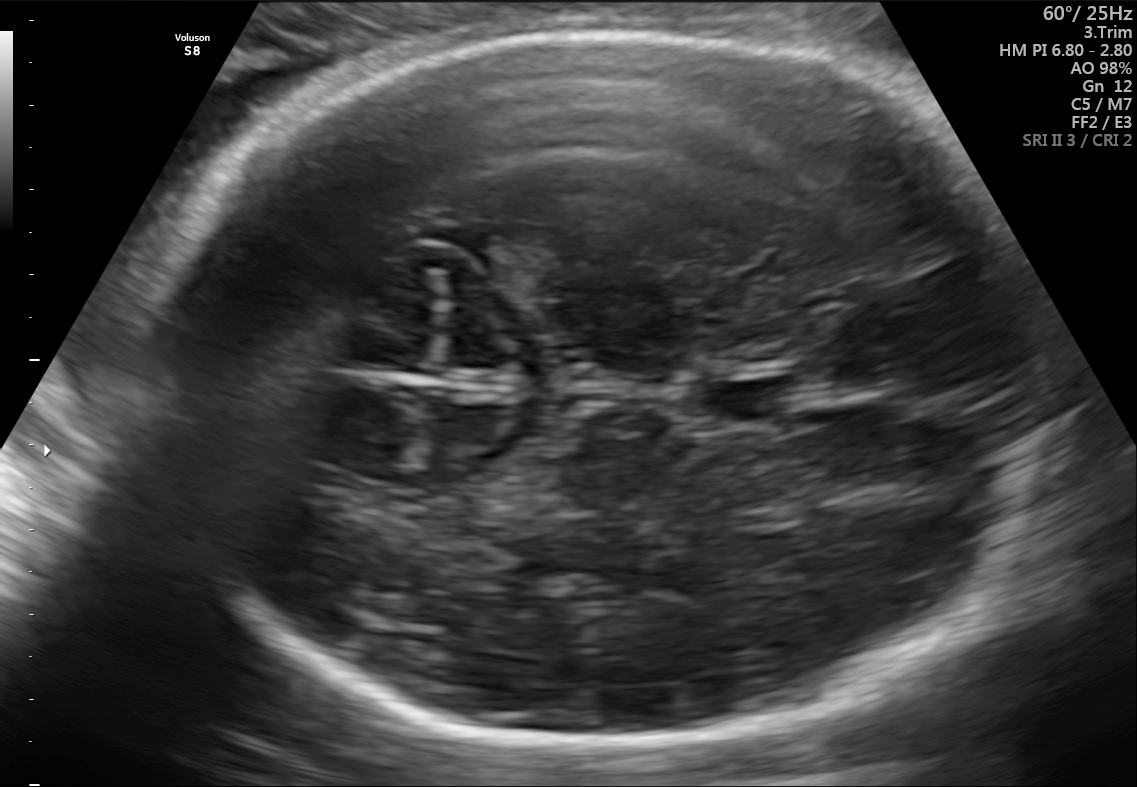
In this fetal brain, trans-thalamic plane, give the bounding box of the fetal head.

[120,29,1055,749]